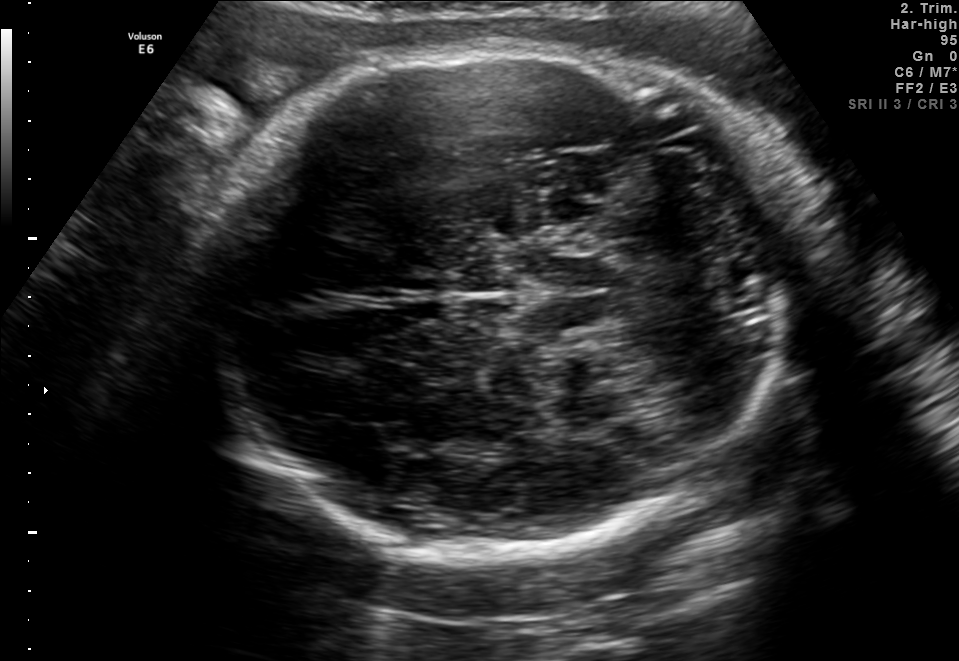
Fetal brain, trans-thalamic plane. Locate the fetal head.

Head: [204,50,785,555]